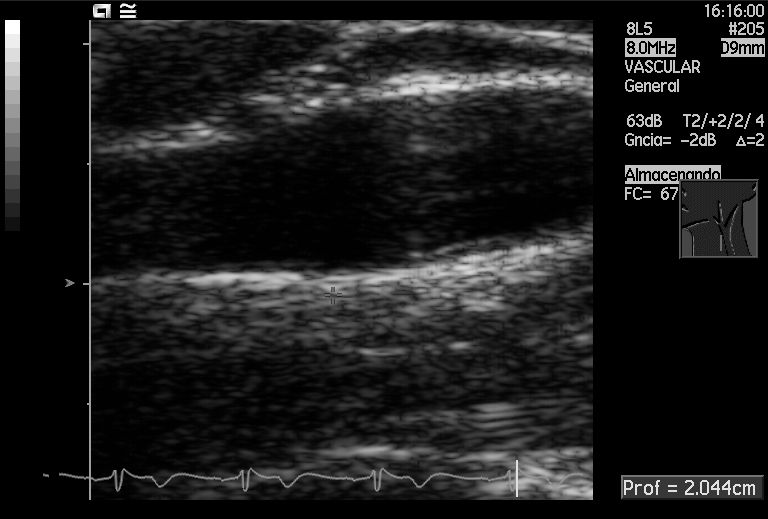
Identify the standard plane in this ultrasound image: fetal abdomen, fetal brain, fetal femur, fetal thorax, maternal cervix, or other. If it's fetal brain and one of the three standard brain planes (trans-thalamic, trans-cerebellum, trans-ventricular), name which.

Other